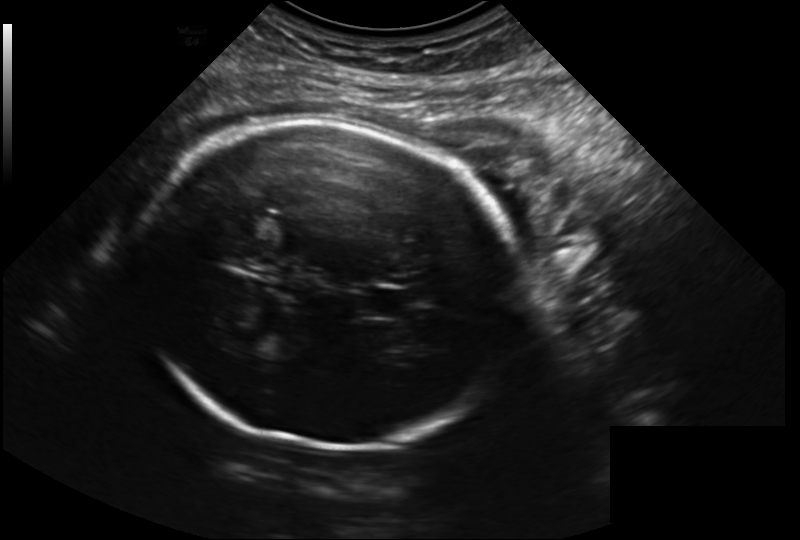
Fetal head ultrasound. Image width: 178.0 mm. Give [x1,y1,x2,y2] bounding boxes for each visible structure among: fetal head, CSP, LV.

Head: [138,123,526,448]
CSP: [359,285,417,322]